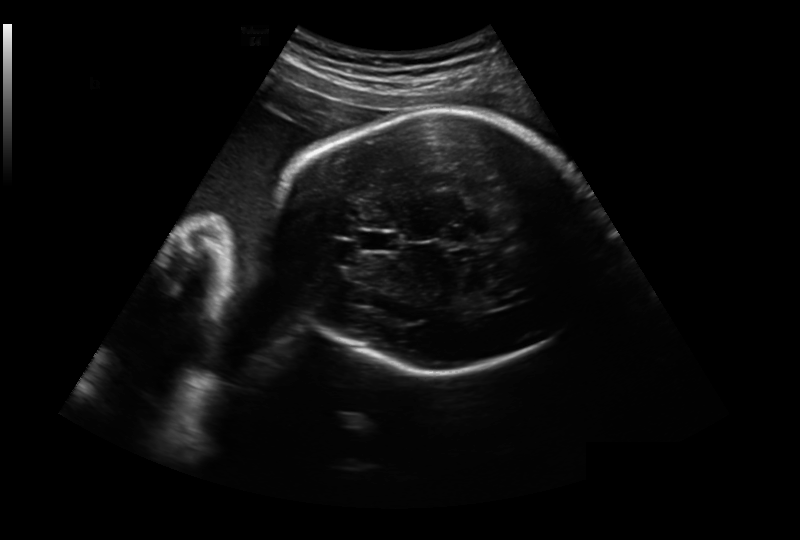
Fetal head ultrasound. Image width: 224.7 mm. Give [x1,y1,x2,y2] bounding boxes for each visible structure among: fetal head, CSP, LV.

Head: [274,110,602,373]
CSP: [357,228,402,255]